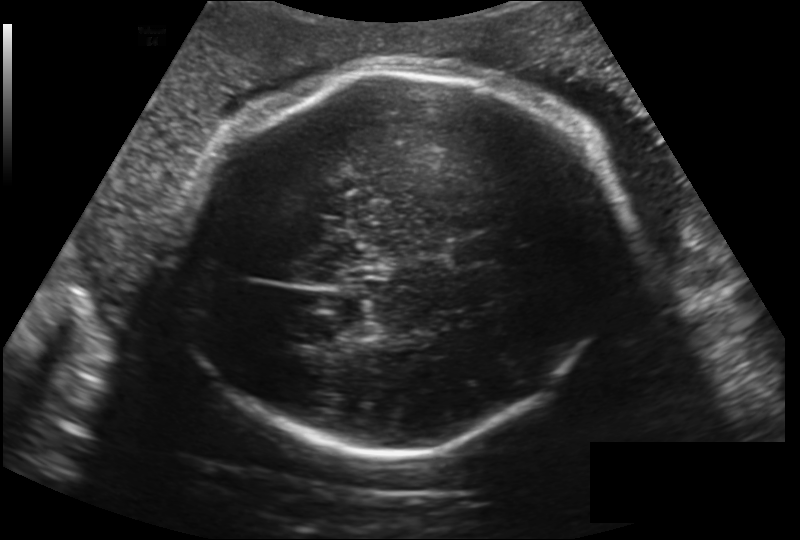
Measure the fetal head circumference shown in this ultrasound image. Image width: 179.4 mm.

Head circumference: 303.2 mm.